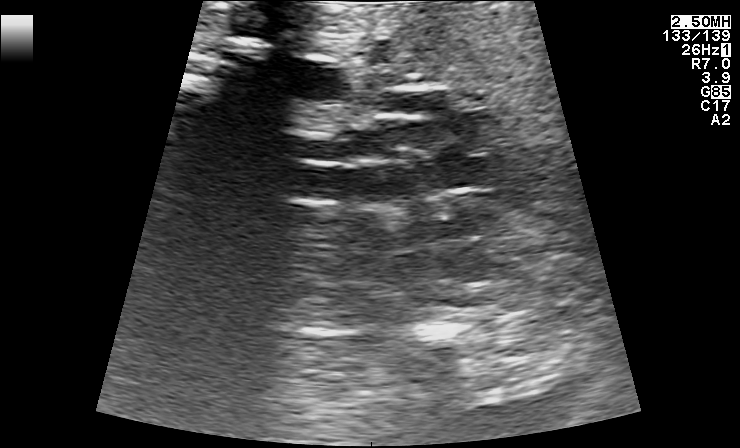
Which standard ultrasound plane is shown: fetal abdomen, fetal brain, fetal femur, fetal thorax, maternal cervix, or other? If it's fetal brain and one of the three standard brain planes (trans-thalamic, trans-cerebellum, trans-ventricular), name which.

Other